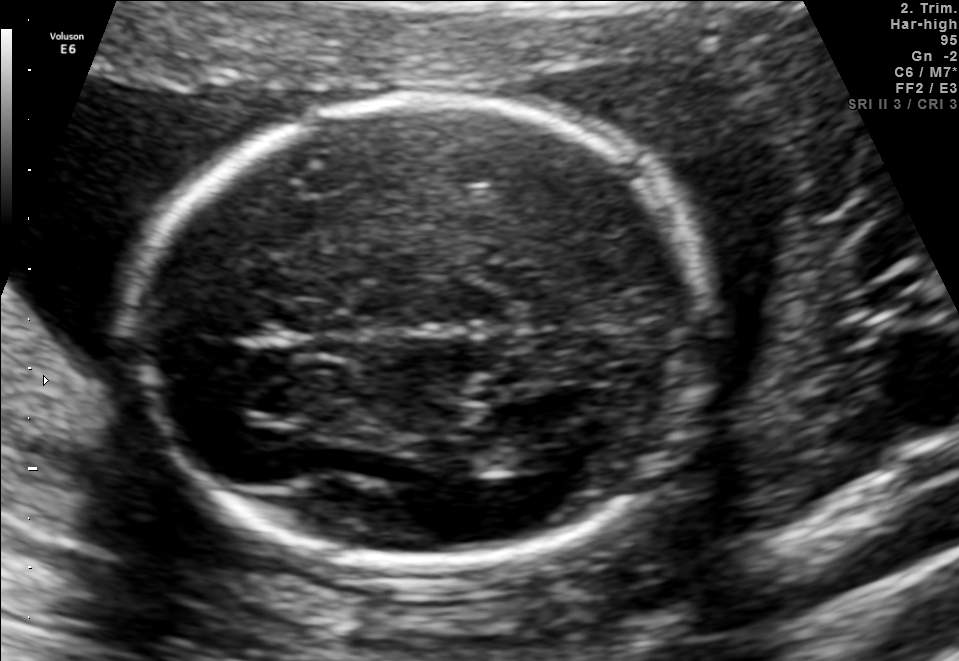
Fetal brain, trans-thalamic plane. Locate the fetal head.

Head: [137,98,698,559]